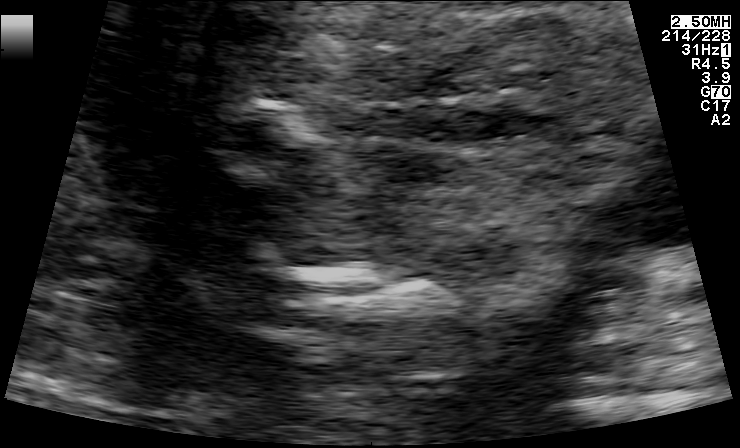
Identify the standard plane in this ultrasound image: fetal abdomen, fetal brain, fetal femur, fetal thorax, maternal cervix, or other. If it's fetal brain and one of the three standard brain planes (trans-thalamic, trans-cerebellum, trans-ventricular), name which.

Other